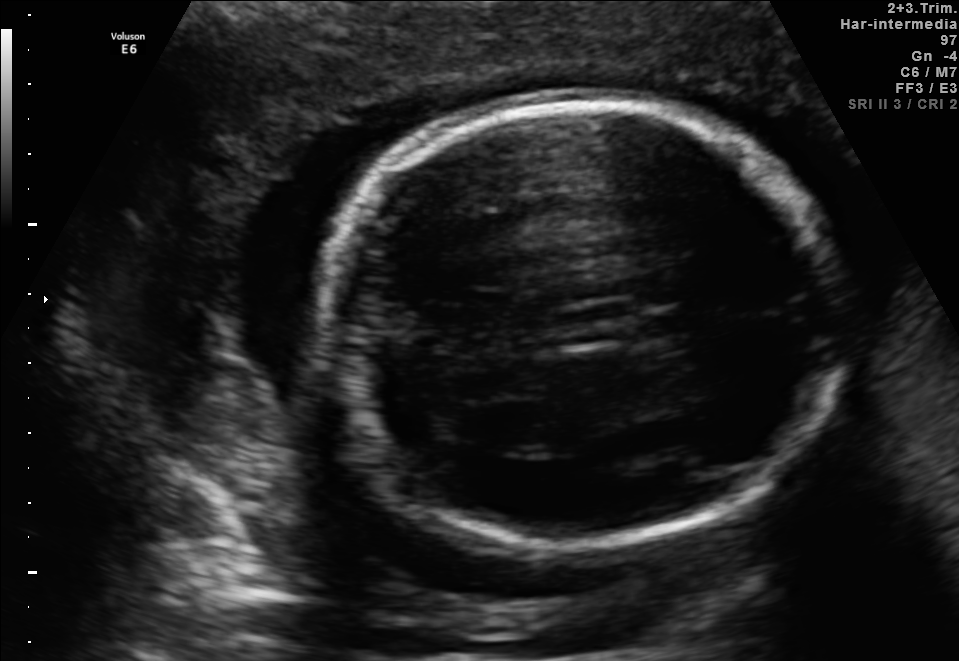
Fetal brain, trans-thalamic plane. Give [x1,y1,x2,y2] bounding boxes for each visible structure among: fetal head, CSP, LV.

Head: [319,94,840,545]